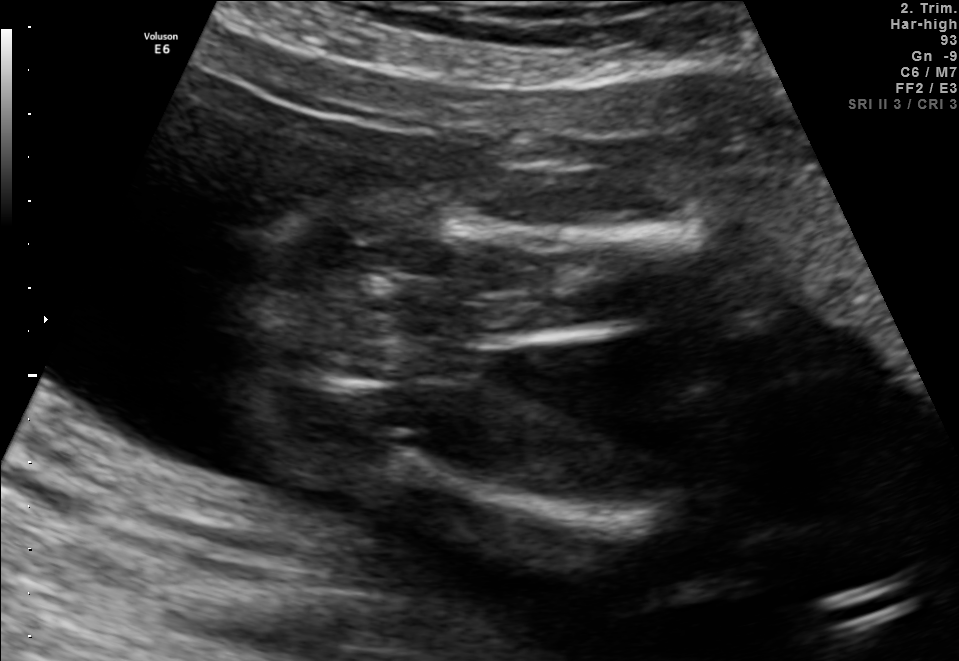
Classify this ultrasound image as one of these — fetal abdomen, fetal brain, fetal femur, fetal thorax, maternal cervix, or other. If it's fetal brain and one of the three standard brain planes (trans-thalamic, trans-cerebellum, trans-ventricular), name which.

Fetal femur